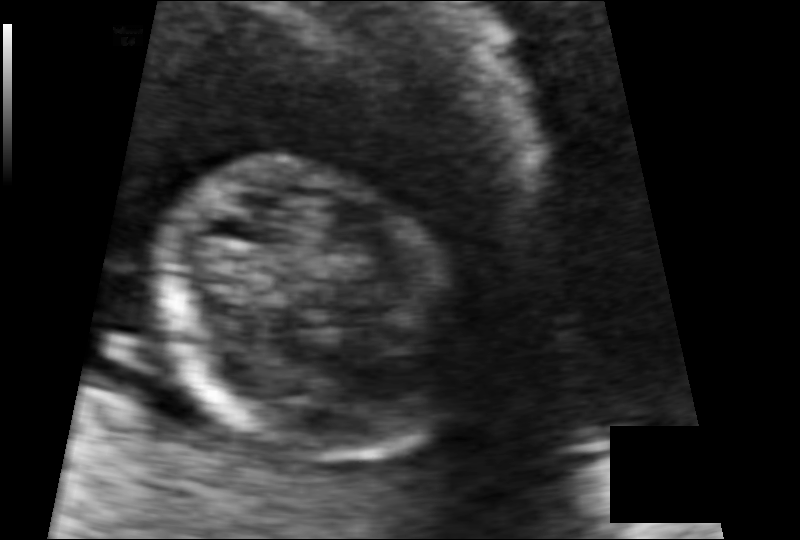
In this fetal head ultrasound, give the bounding box of the fetal head. Image width: 68.4 mm.

[150,161,471,462]